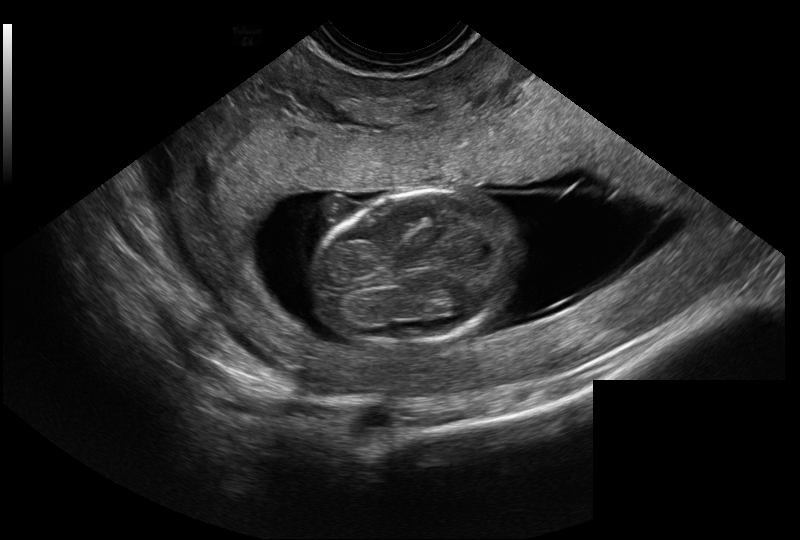
Fetal head ultrasound. Image width: 102.5 mm. Where is the fetal head?

Head bounding box: [317,190,521,346]